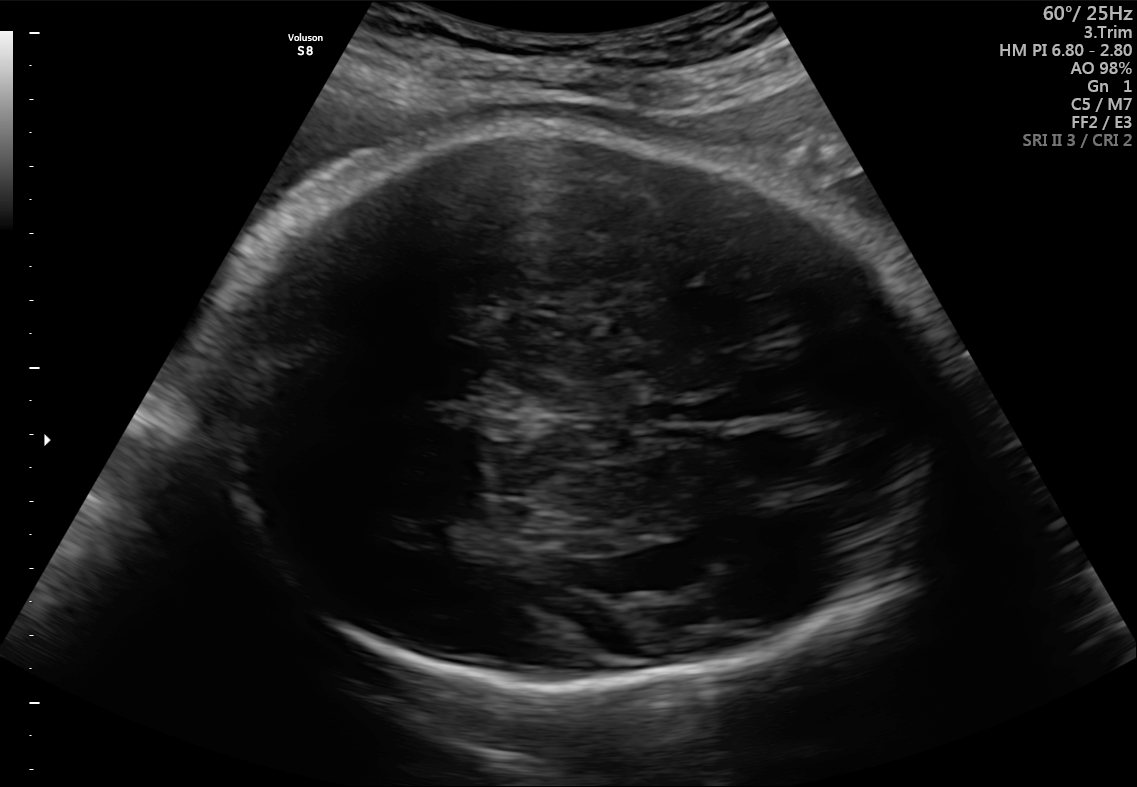
Which standard ultrasound plane is shown: fetal abdomen, fetal brain, fetal femur, fetal thorax, maternal cervix, or other? If it's fetal brain and one of the three standard brain planes (trans-thalamic, trans-cerebellum, trans-ventricular), name which.

Fetal brain (trans-thalamic plane)